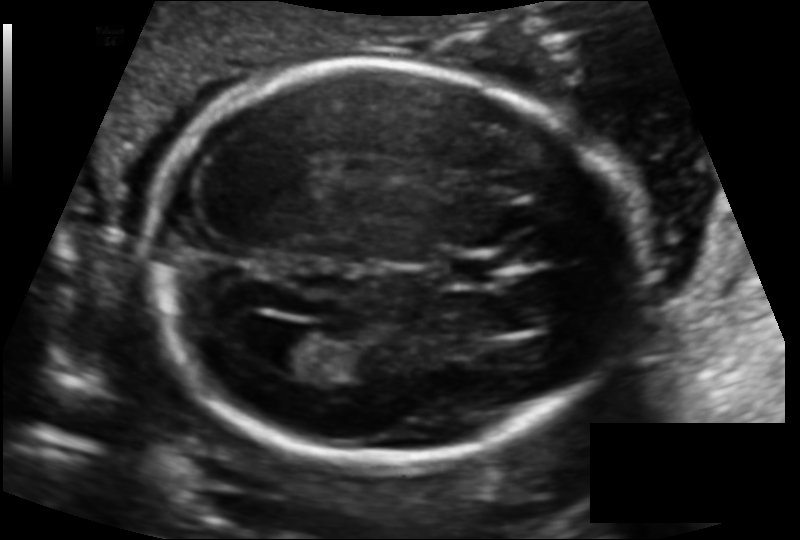
In this fetal head ultrasound, give bounding boxes for the head outline, cavum septum pellucidum (CSP), and lateral ventricle (LV), where visible. Image width: 100.1 mm.

Head: [147,63,631,466]
CSP: [445,254,504,286]
Lateral ventricle: [260,322,334,380]